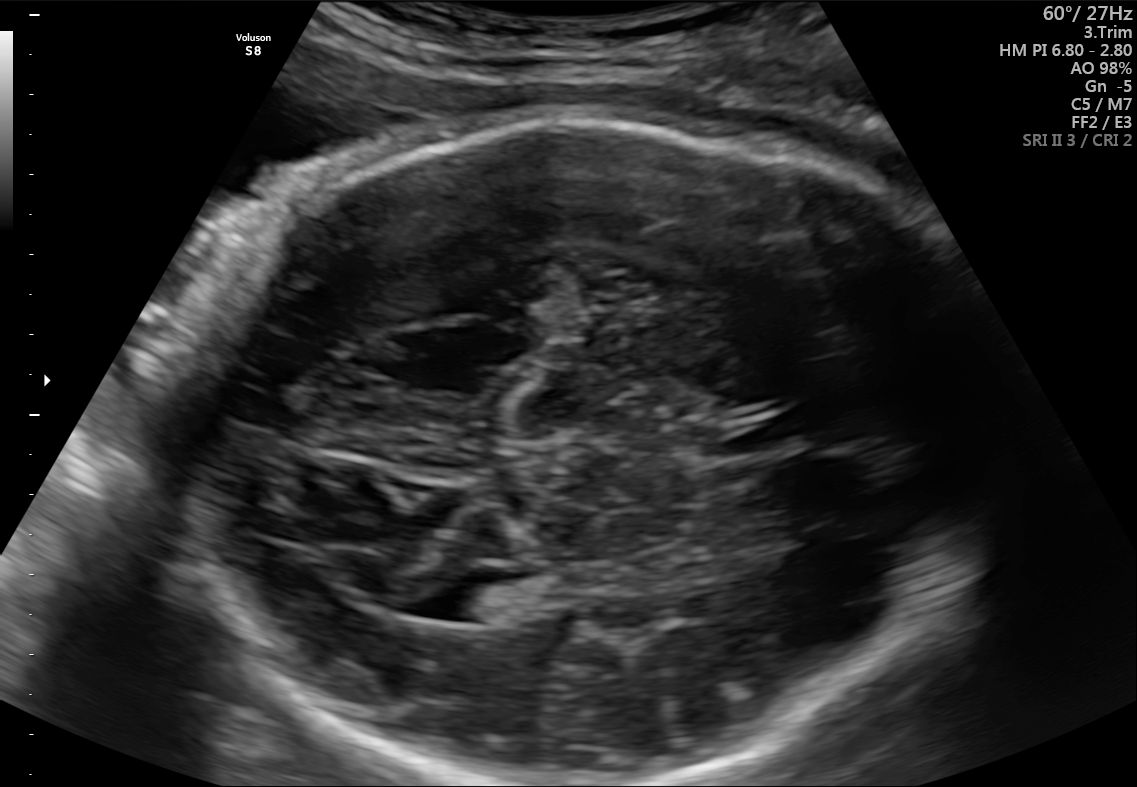
Fetal brain, trans-thalamic plane. Locate the fetal head.

Head: [177,119,1010,785]